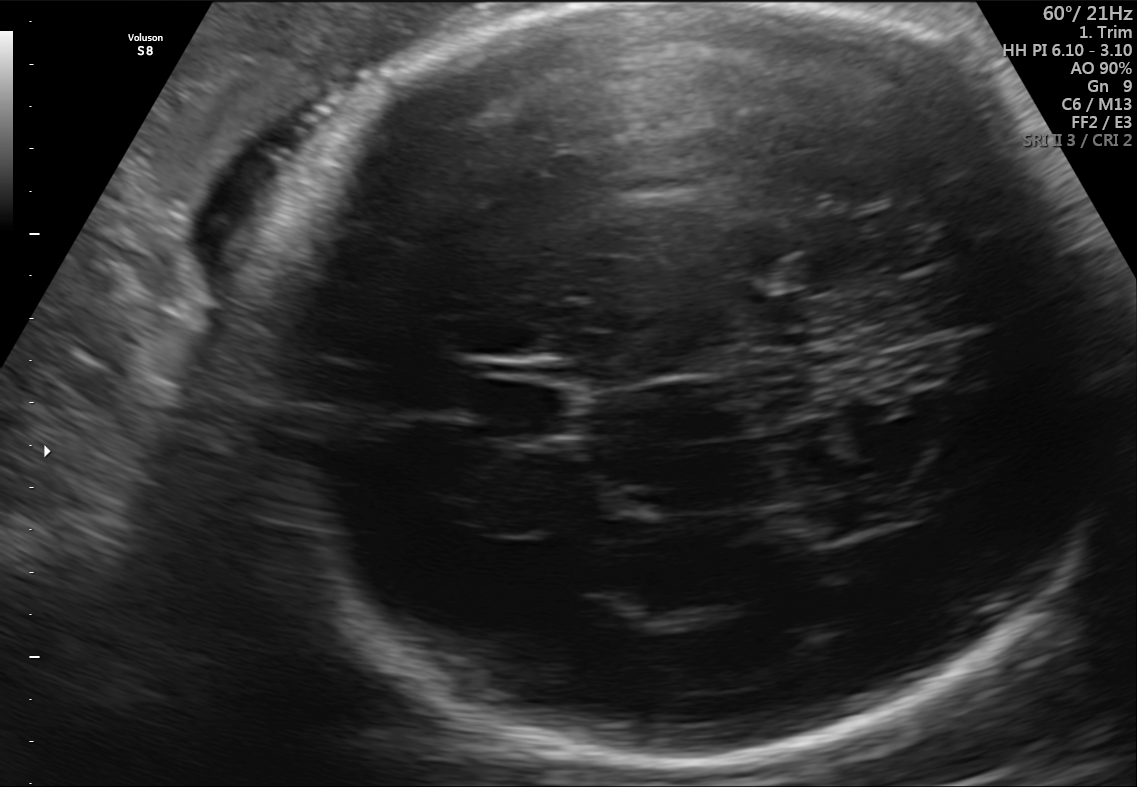
Fetal brain, trans-thalamic plane. Locate the cavum septum pellucidum.

CSP: [486,383,581,436]